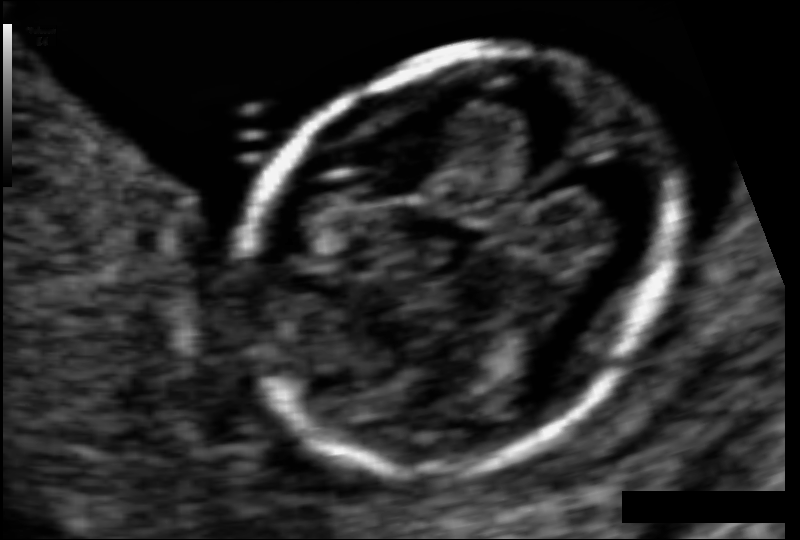
Estimate the fetal head circumference from this 2D ultrasound.

Head circumference: 83.4 mm (image width 48.5 mm).